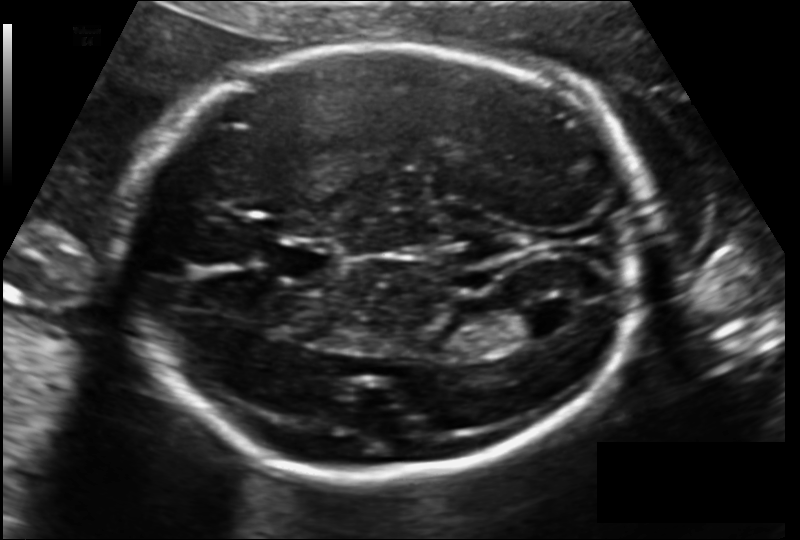
Fetal head ultrasound. Image width: 118.5 mm. Where is the lateral ventricle?

Lateral ventricle bounding box: [496,298,563,346]